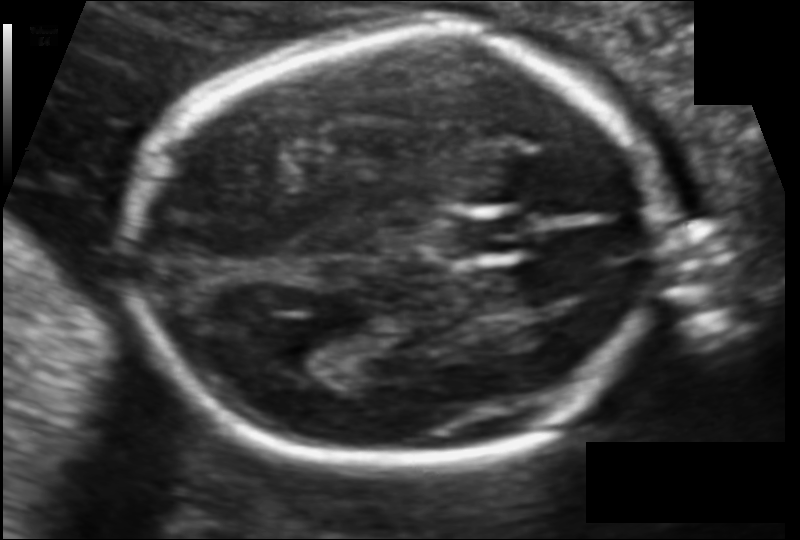
From this fetal ultrasound, estimate the head circumference (image width 84.9 mm).

Head circumference: 167.4 mm.